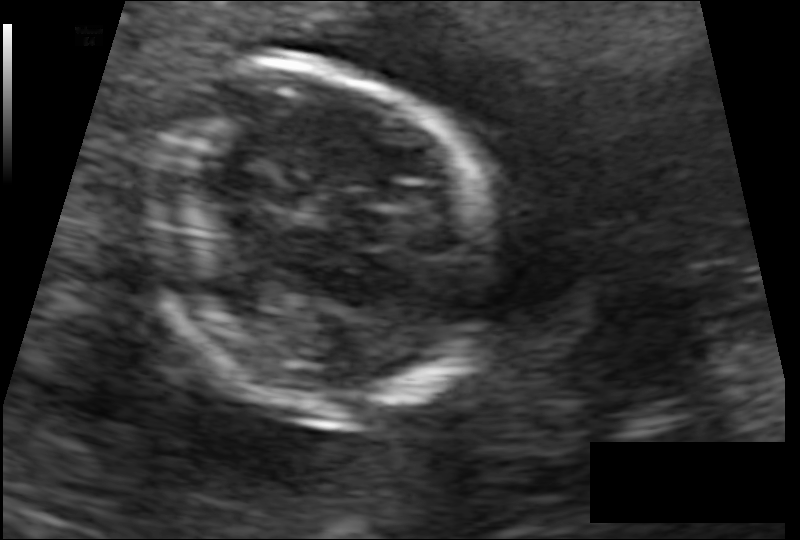
Fetal head ultrasound. Image width: 73.2 mm. Locate the fetal head and, if visible, the cavum septum pellucidum (CSP) and lateral ventricle (LV). Give bounding boxes as [x1,y1,x2,y2].

Head: [135,59,486,413]